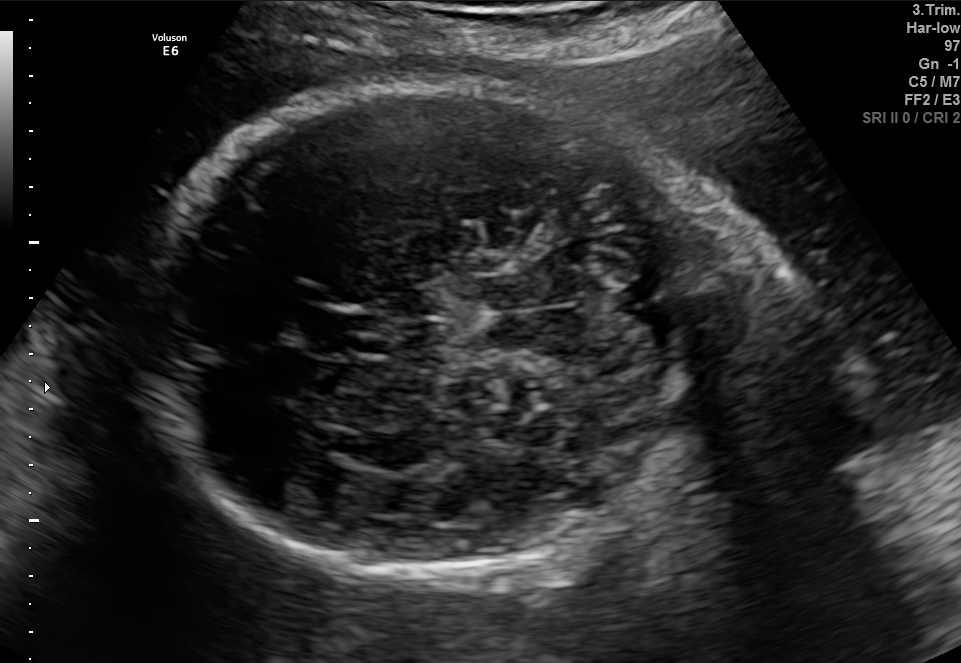
In this fetal brain, trans-cerebellum plane, give the bounding box of the fetal head.

[146,81,723,578]